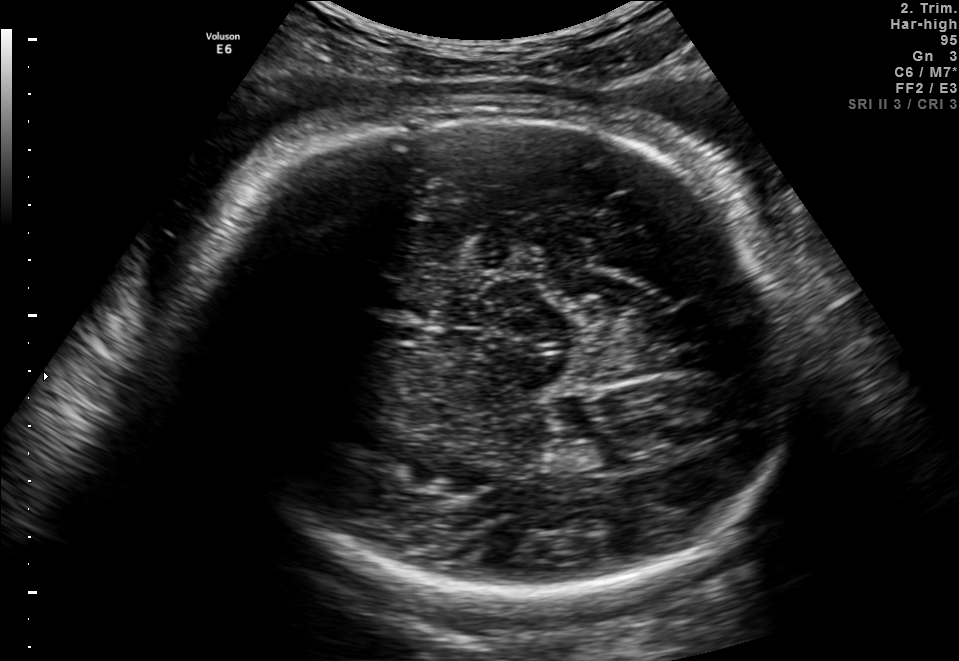
Fetal brain, trans-thalamic plane. Where is the fetal head?

Head bounding box: [193,116,804,601]